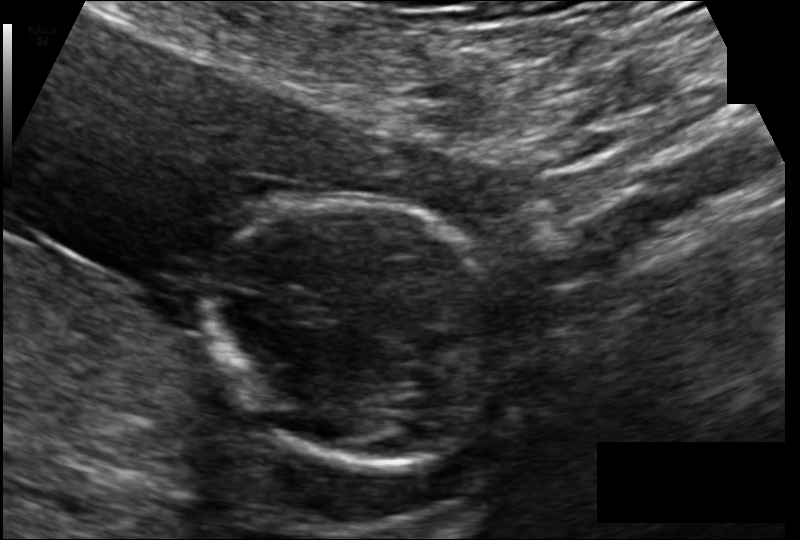
Estimate the fetal head circumference from this 2D ultrasound. Image width: 81.2 mm.

Head circumference: 92.4 mm.